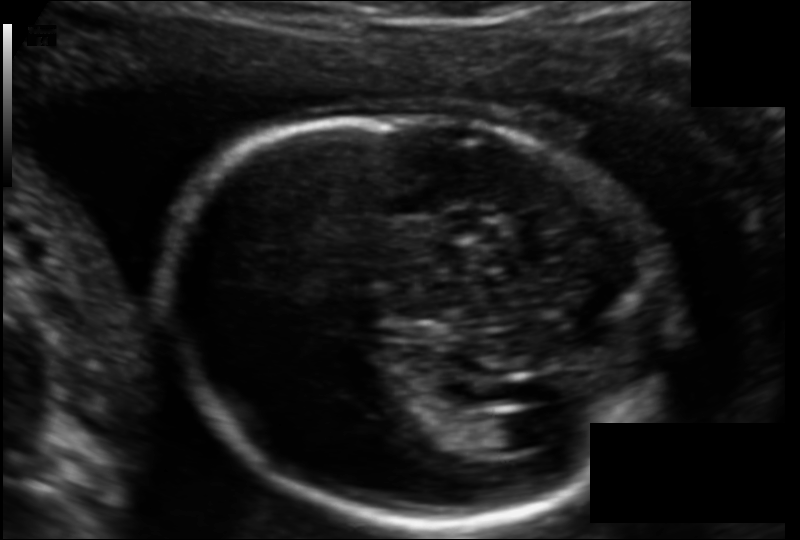
Measure the fetal head circumference shown in this ultrasound image. Image width: 98.5 mm.

Head circumference: 180.8 mm.